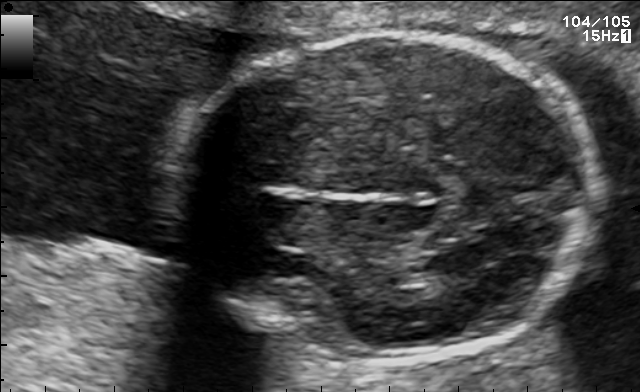
In this fetal brain, trans-thalamic plane, give bounding boxes for the head outline, cavum septum pellucidum (CSP), and lateral ventricle (LV), where visible.

Head: [166,34,600,364]